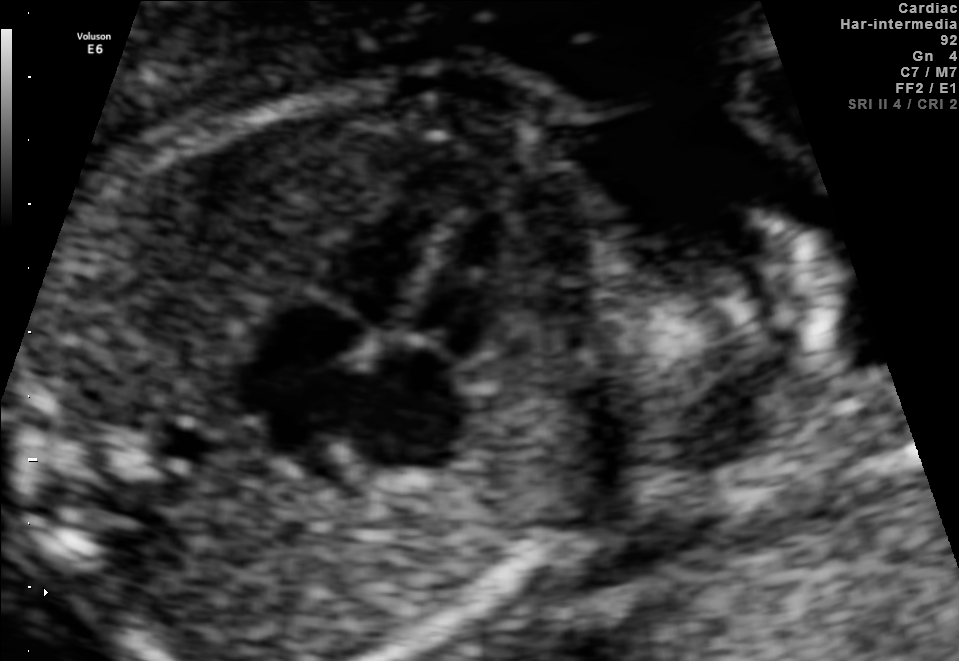
This is a 2D ultrasound frame. Does it show fetal abdomen, fetal brain, fetal femur, fetal thorax, maternal cervix, or other? If it's fetal brain and one of the three standard brain planes (trans-thalamic, trans-cerebellum, trans-ventricular), name which.

Fetal thorax